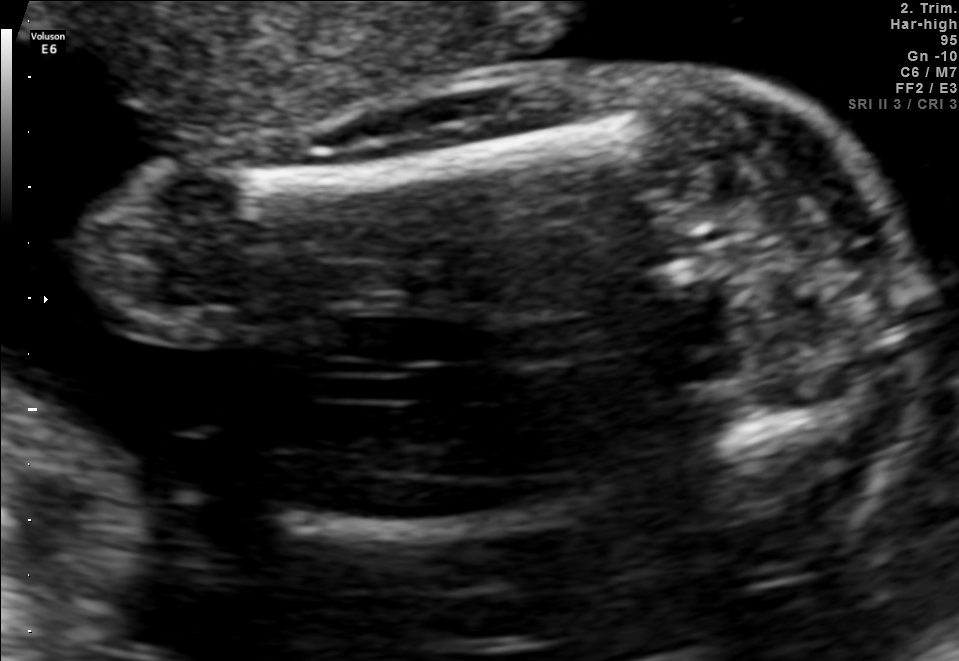
This is a 2D ultrasound frame. Does it show fetal abdomen, fetal brain, fetal femur, fetal thorax, maternal cervix, or other? If it's fetal brain and one of the three standard brain planes (trans-thalamic, trans-cerebellum, trans-ventricular), name which.

Fetal femur